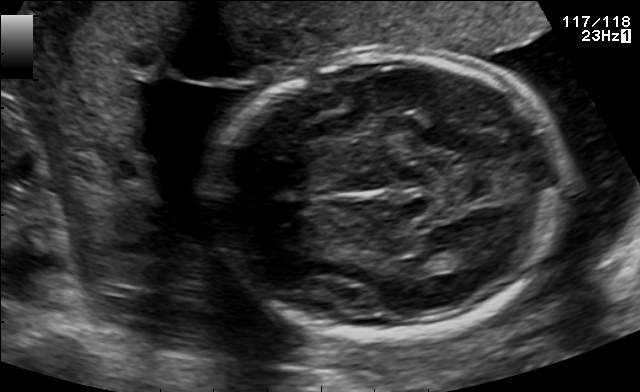
In this fetal brain, trans-thalamic plane, give the bounding box of the fetal head.

[208,55,570,334]